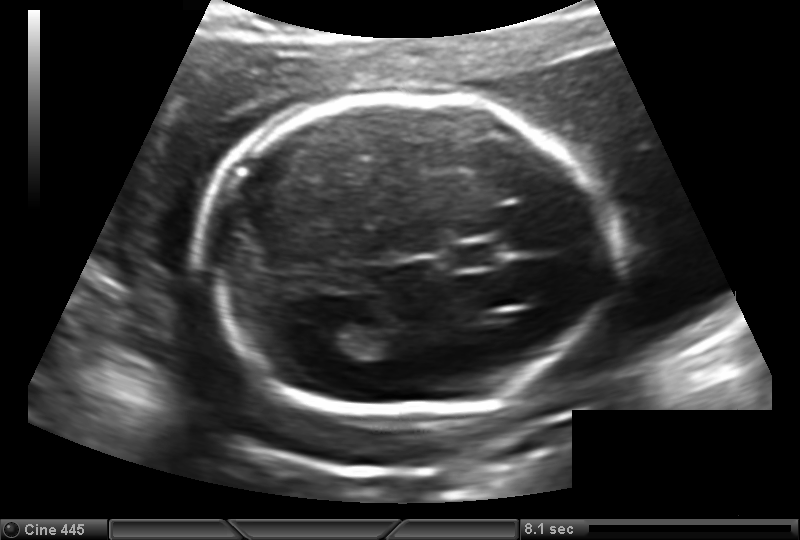
In this fetal head ultrasound, give the bounding box of the lateral ventricle. Image width: 119.4 mm.

[315,320,367,358]